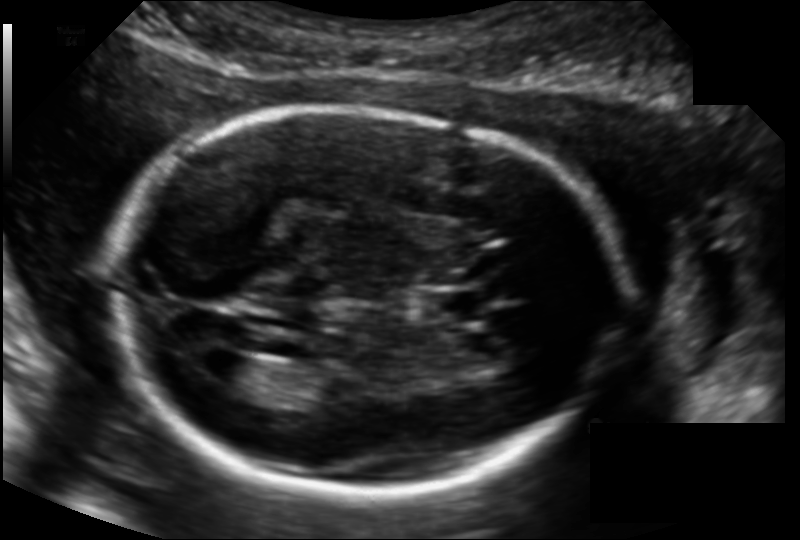
Fetal head ultrasound. Image width: 107.7 mm. Locate the cavum septum pellucidum.

CSP: [423,291,482,321]